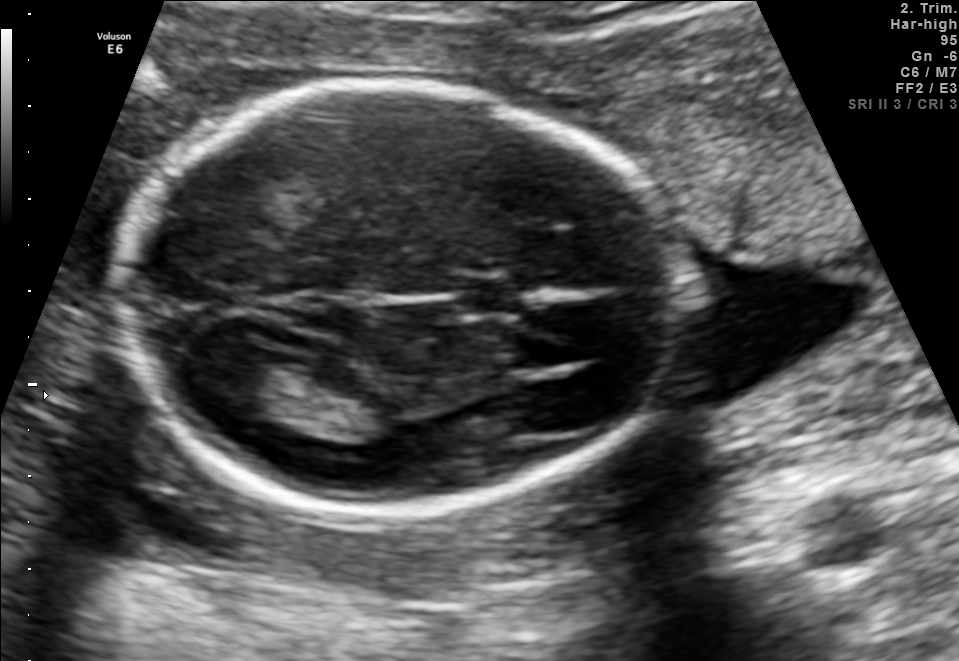
In this fetal brain, trans-thalamic plane, give bounding boxes for the head outline, cavum septum pellucidum (CSP), and lateral ventricle (LV), where visible.

Head: [117,87,684,514]
CSP: [453,278,522,313]
Lateral ventricle: [208,363,308,416]